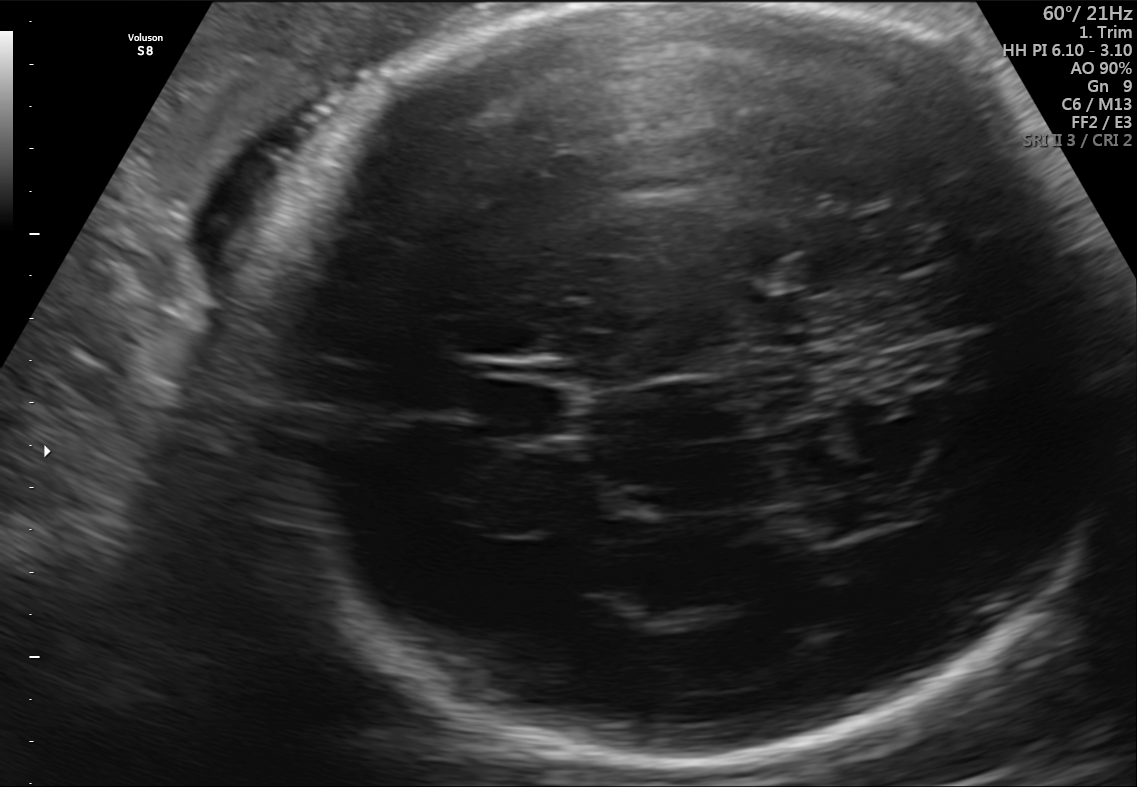
Fetal brain, trans-thalamic plane. Give [x1,y1,x2,y2] bounding boxes for each visible structure among: fetal head, CSP, LV.

Head: [260,10,1105,780]
CSP: [486,383,581,436]
Lateral ventricle: [798,489,889,547]